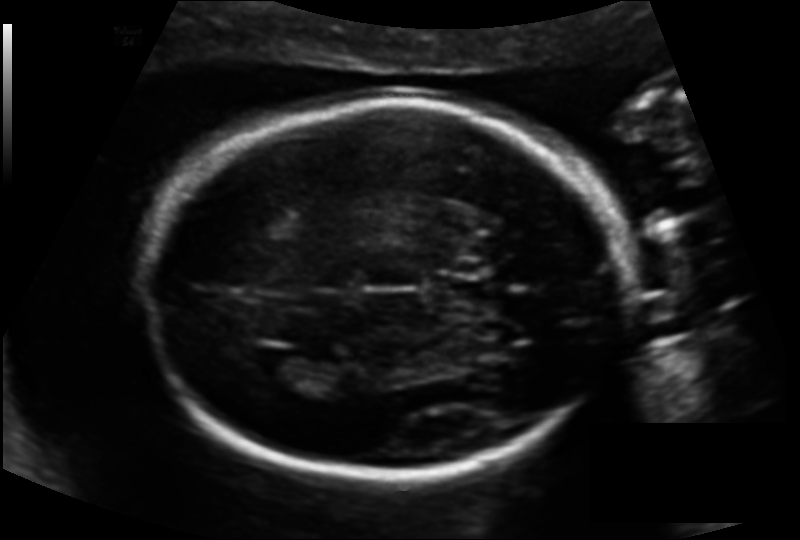
In this fetal head ultrasound, give the bounding box of the lateral ventricle. Image width: 107.7 mm.

[241,338,315,392]